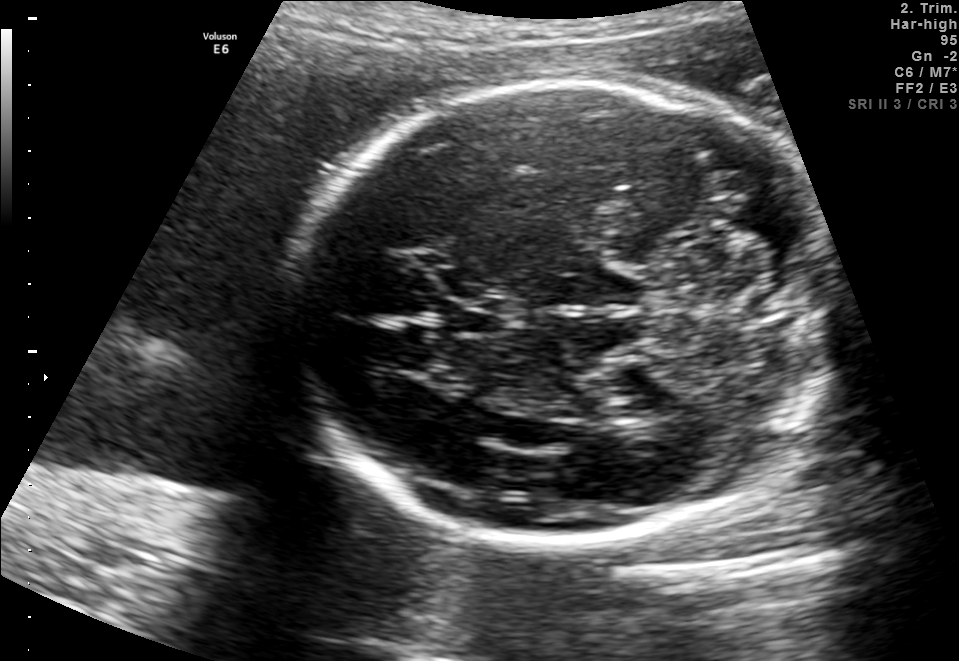
Fetal brain, trans-cerebellum plane. Locate the fetal head.

Head: [296,83,835,546]